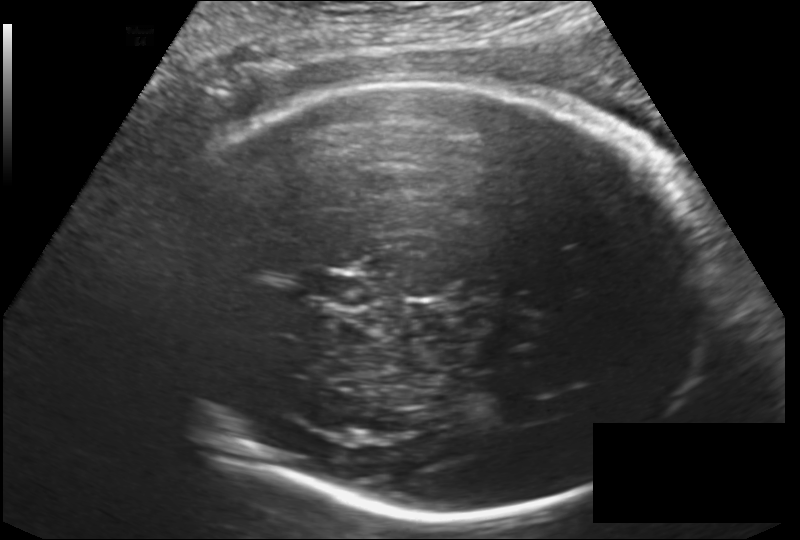
Fetal head ultrasound. Image width: 145.9 mm. Give [x1,y1,x2,y2] bounding boxes for each visible structure among: fetal head, CSP, LV.

Head: [156,80,702,519]
CSP: [304,265,374,312]